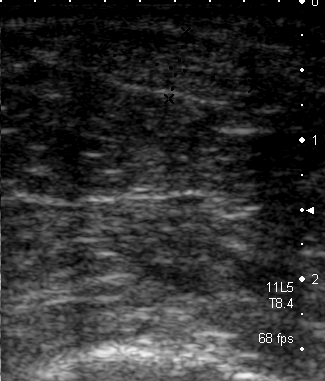
Identify the standard plane in this ultrasound image: fetal abdomen, fetal brain, fetal femur, fetal thorax, maternal cervix, or other. If it's fetal brain and one of the three standard brain planes (trans-thalamic, trans-cerebellum, trans-ventricular), name which.

Other